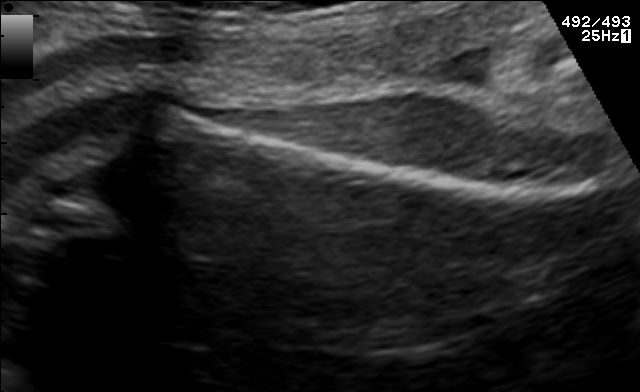
This is a 2D ultrasound frame. Does it show fetal abdomen, fetal brain, fetal femur, fetal thorax, maternal cervix, or other? If it's fetal brain and one of the three standard brain planes (trans-thalamic, trans-cerebellum, trans-ventricular), name which.

Fetal femur